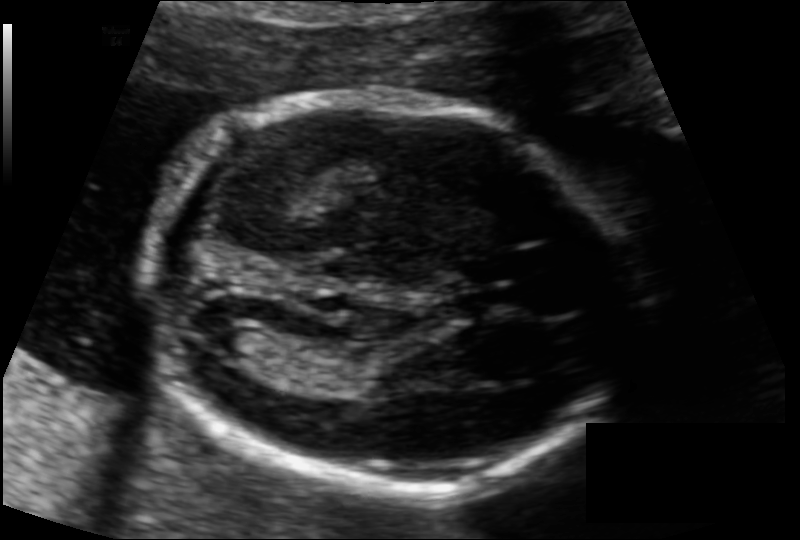
Fetal head ultrasound. Image width: 86.5 mm. Locate the fetal head and, if visible, the cavum septum pellucidum (CSP) and lateral ventricle (LV). Give bounding boxes as [x1,y1,x2,y2].

Head: [148,96,631,489]
Lateral ventricle: [206,313,272,368]